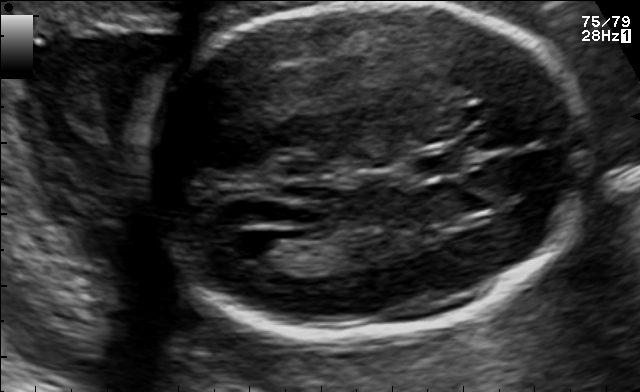
Fetal brain, trans-ventricular plane. Where is the cavum septum pellucidum?

CSP bounding box: [396,138,485,184]